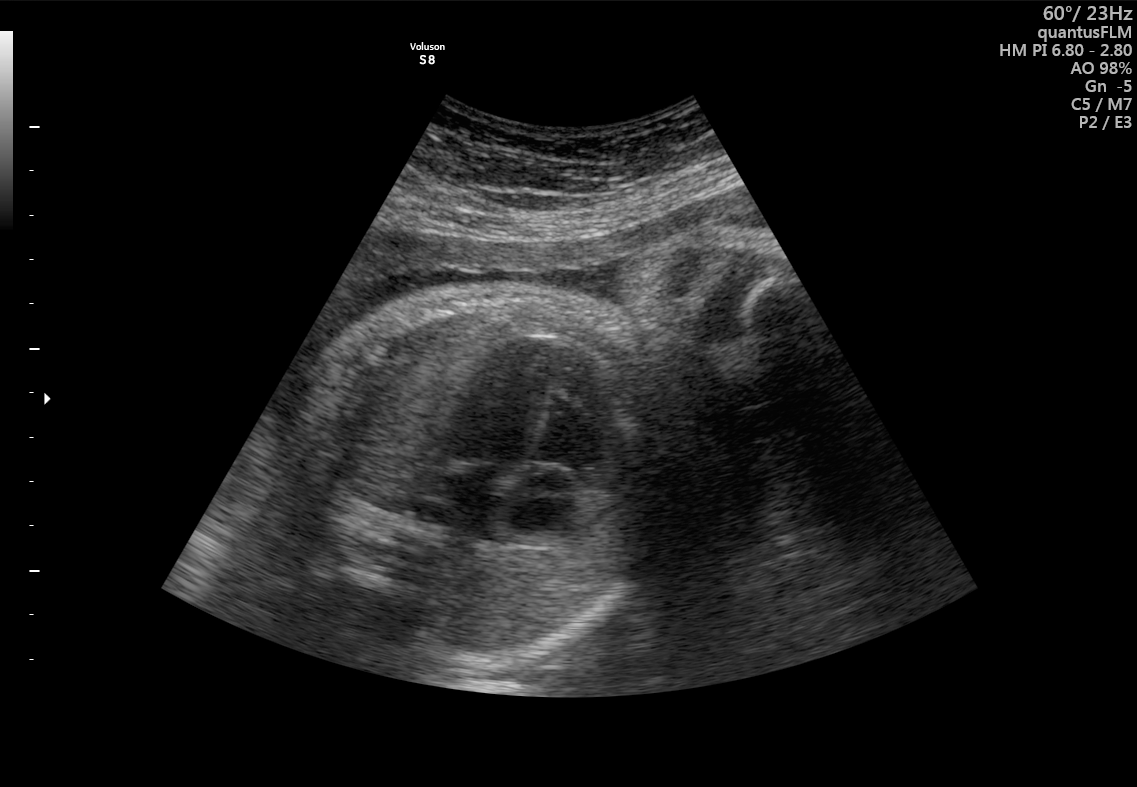
This is a 2D ultrasound frame. Does it show fetal abdomen, fetal brain, fetal femur, fetal thorax, maternal cervix, or other? If it's fetal brain and one of the three standard brain planes (trans-thalamic, trans-cerebellum, trans-ventricular), name which.

Fetal thorax